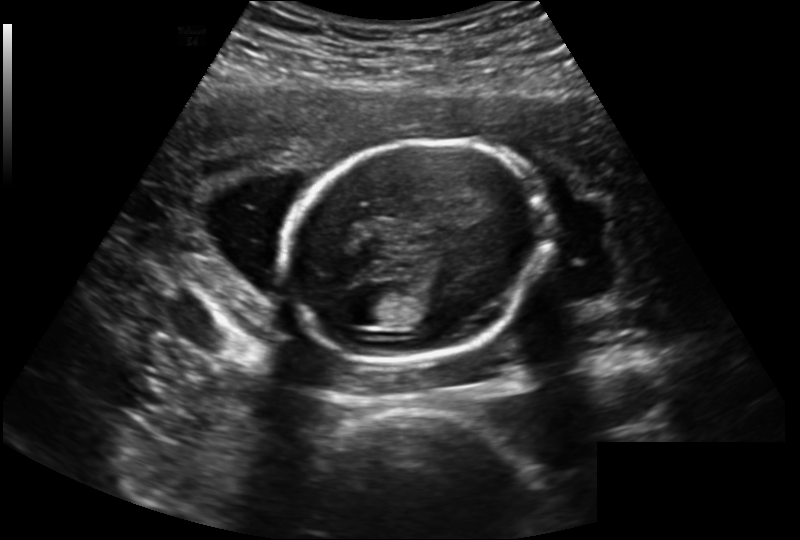
Fetal head ultrasound. Image width: 161.7 mm. Locate the fetal head and, if visible, the cavum septum pellucidum (CSP) and lateral ventricle (LV). Give bounding boxes as [x1,y1,x2,y2].

Head: [283,140,551,364]
Lateral ventricle: [332,291,385,327]